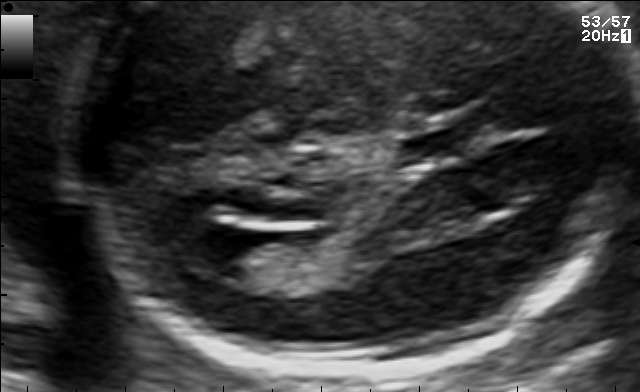
Fetal brain, trans-ventricular plane. Locate the lateral ventricle.

Lateral ventricle: [167,212,260,281]